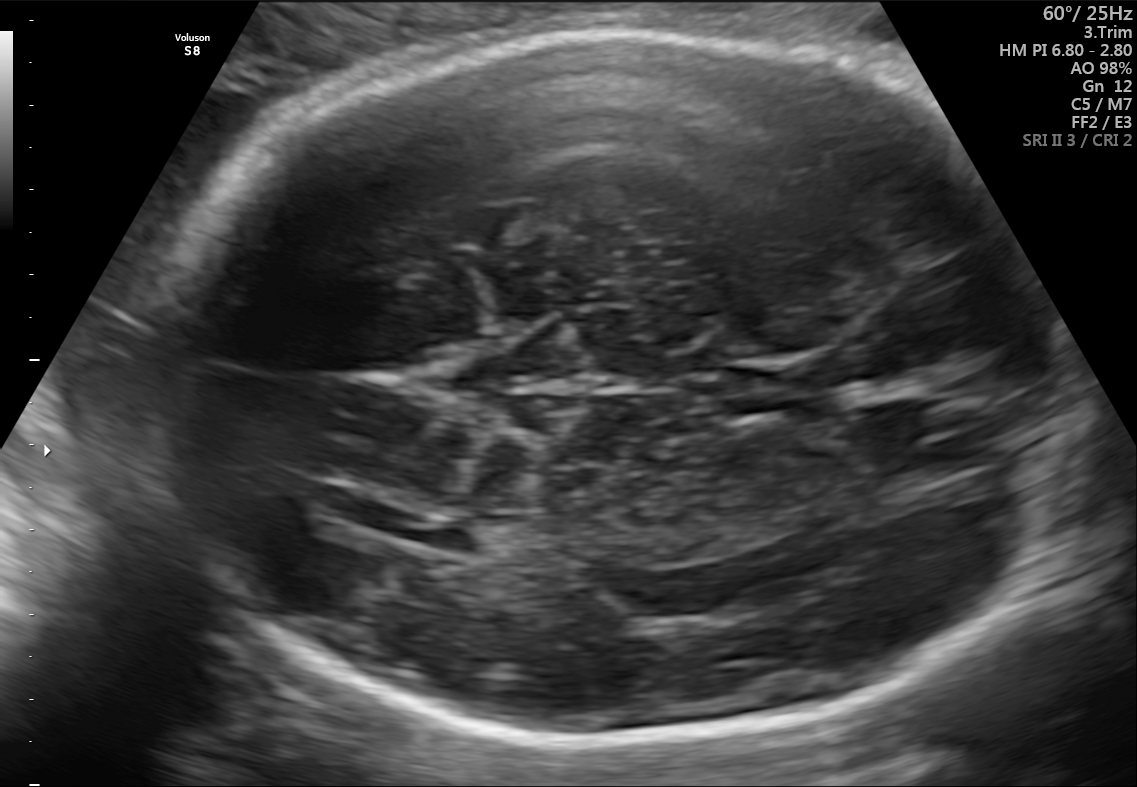
In this fetal brain, trans-ventricular plane, give the bounding box of the fetal head.

[139,25,1053,750]